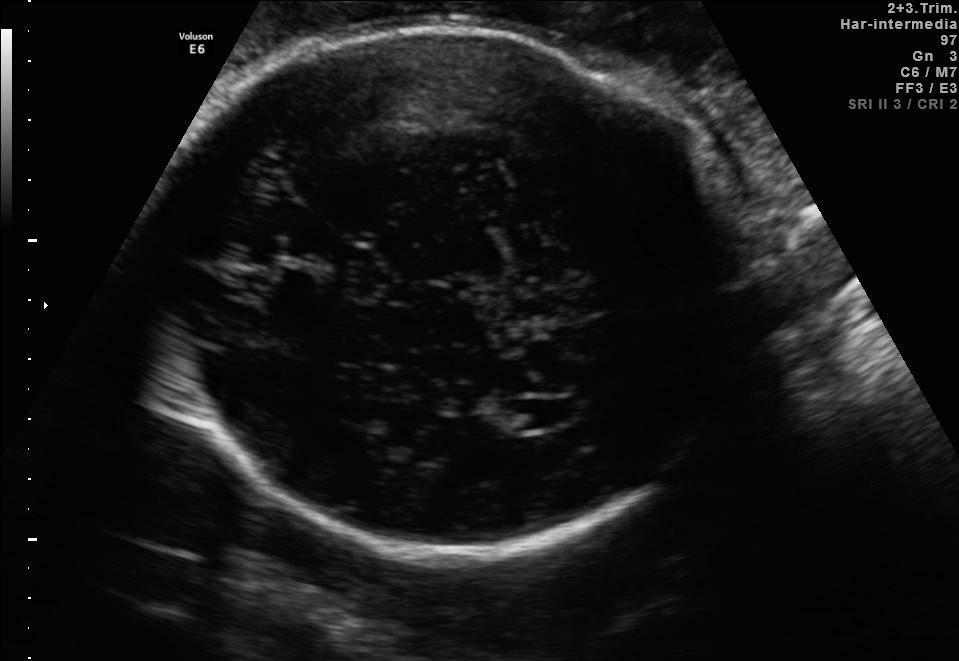
Fetal brain, trans-ventricular plane. Locate the fetal head and, if visible, the cavum septum pellucidum (CSP) and lateral ventricle (LV). Give bounding boxes as [x1,y1,x2,y2].

Head: [147,22,762,559]
Lateral ventricle: [510,389,584,431]